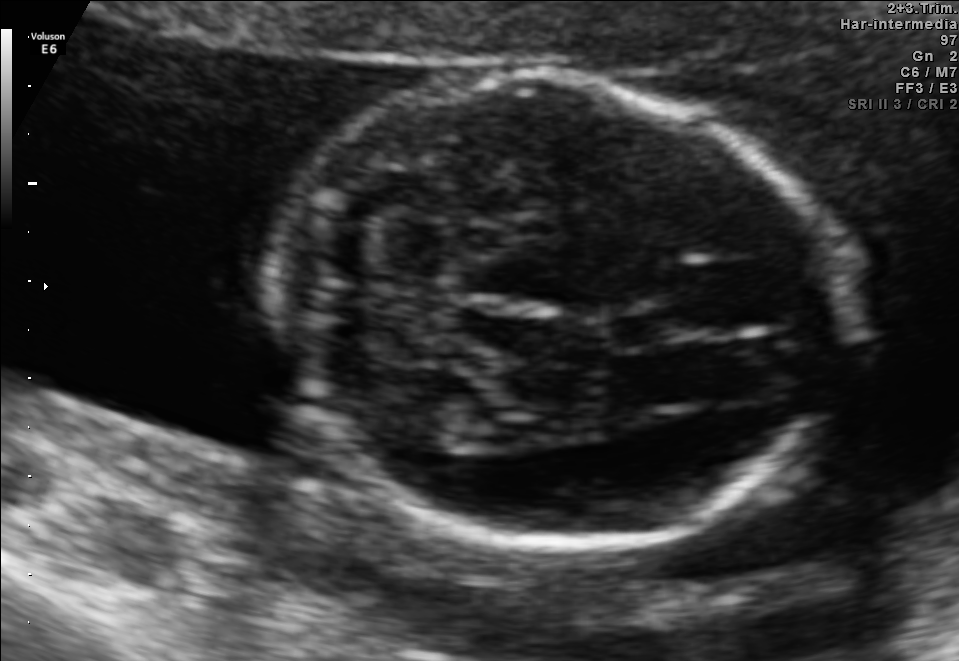
Fetal brain, trans-cerebellum plane. Locate the fetal head and, if visible, the cavum septum pellucidum (CSP) and lateral ventricle (LV). Give bounding boxes as [x1,y1,x2,y2].

Head: [267,78,842,543]
CSP: [602,303,685,354]